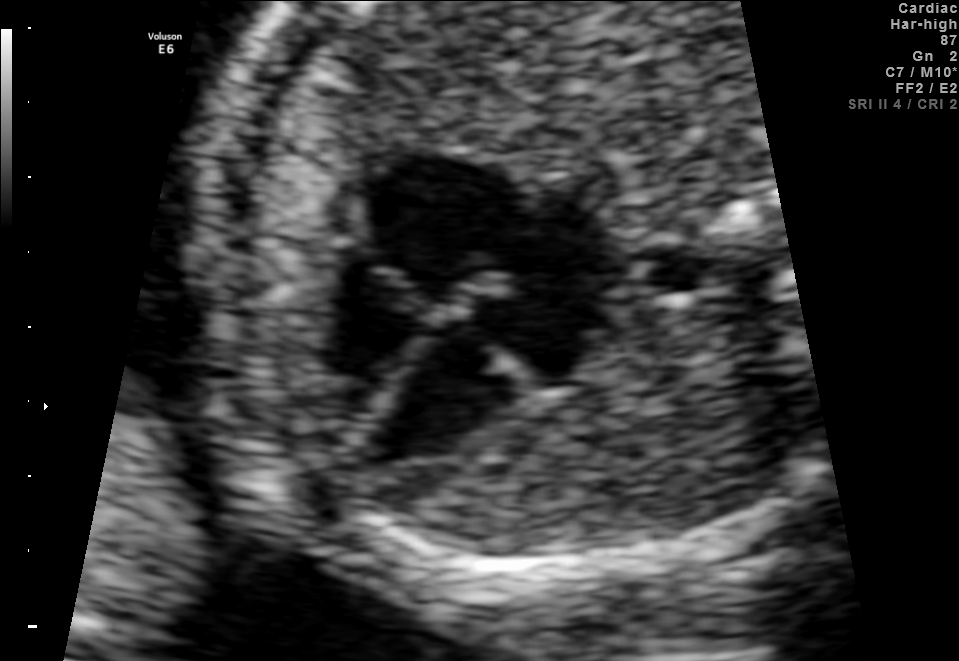
This is a 2D ultrasound frame. Does it show fetal abdomen, fetal brain, fetal femur, fetal thorax, maternal cervix, or other? If it's fetal brain and one of the three standard brain planes (trans-thalamic, trans-cerebellum, trans-ventricular), name which.

Fetal thorax